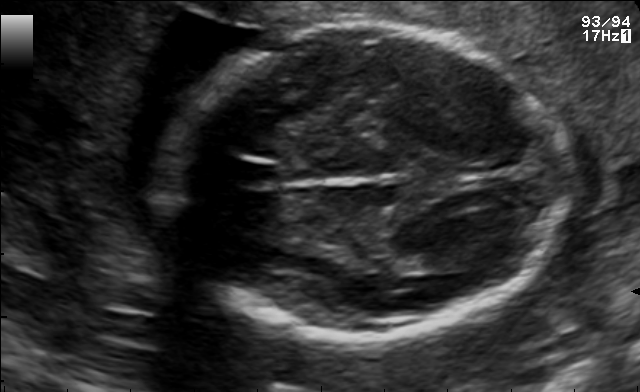
Fetal brain, trans-thalamic plane. Where is the cavum septum pellucidum?

CSP bounding box: [228,160,279,188]